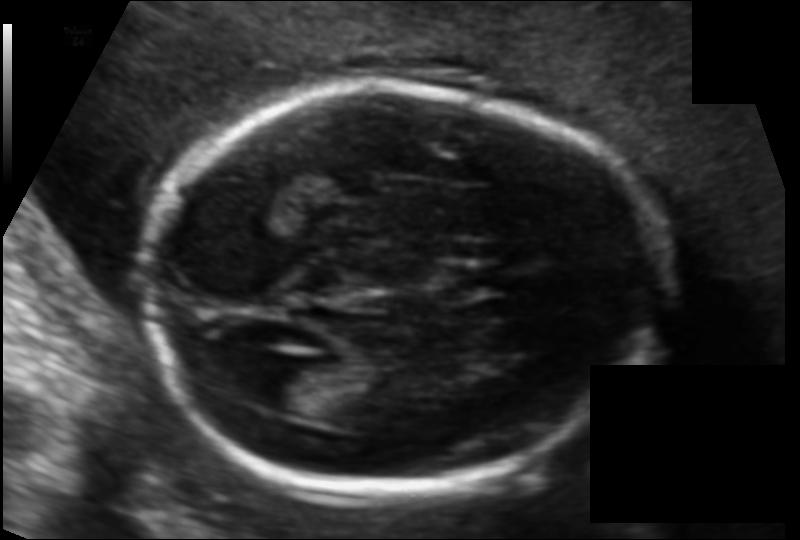
Fetal head ultrasound. Image width: 88.8 mm. Where is the cavum septum pellucidum?

CSP bounding box: [445,260,513,299]